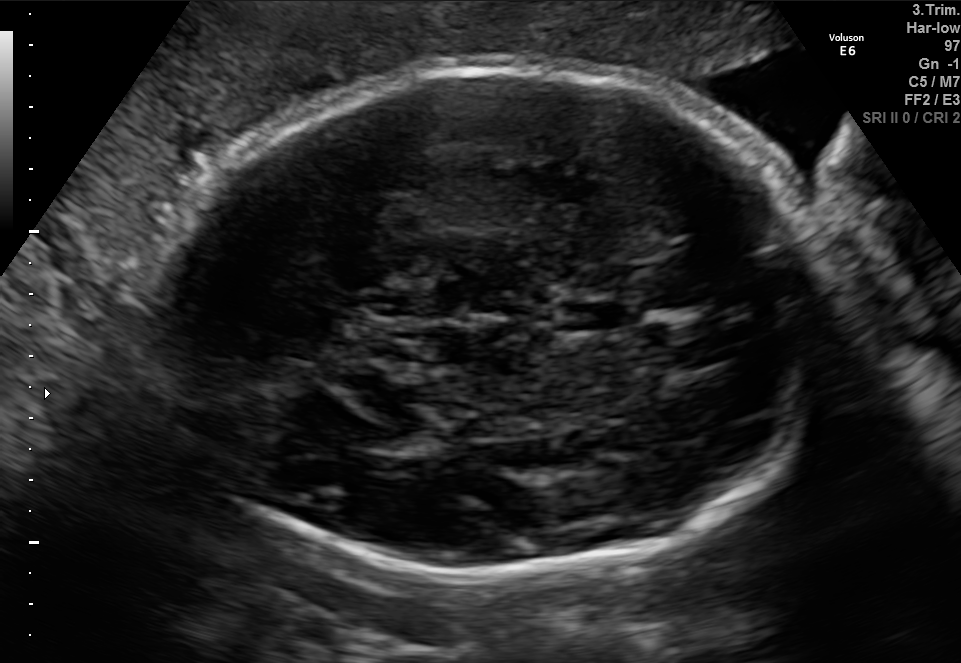
Fetal brain, trans-thalamic plane. Where is the cavum septum pellucidum?

CSP bounding box: [555,300,625,332]